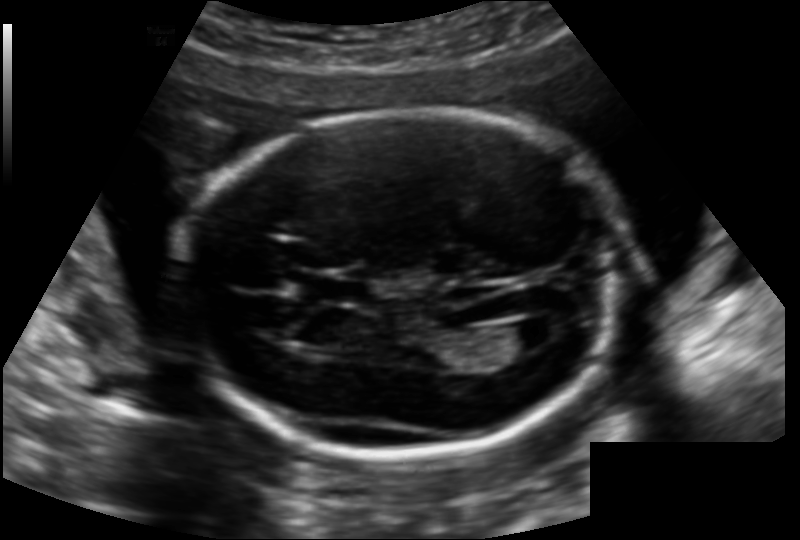
From this fetal ultrasound, estimate the head circumference (image width 113.4 mm).

Head circumference: 182.5 mm.